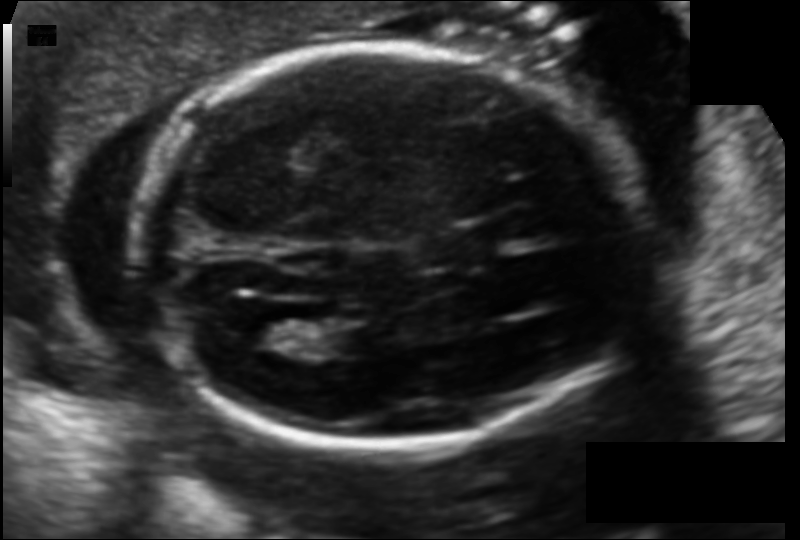
Fetal head ultrasound. Image width: 96.5 mm. Locate the lateral ventricle.

Lateral ventricle: [243,314,301,353]